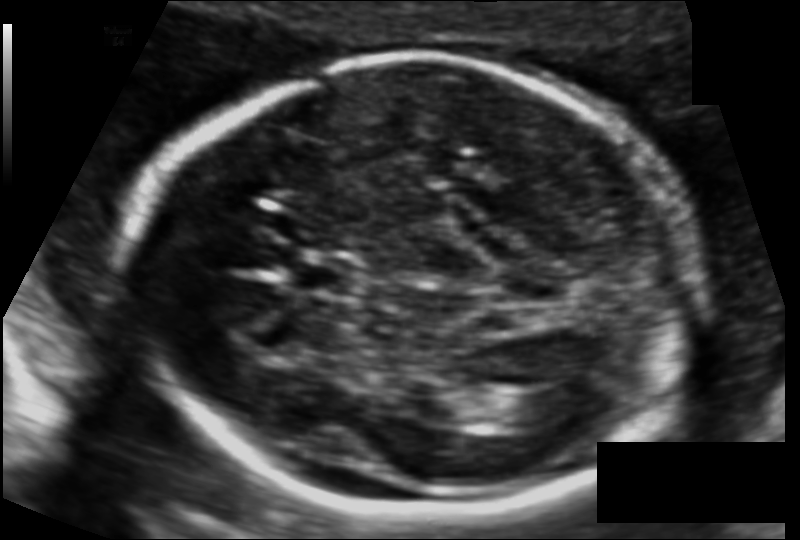
From this fetal ultrasound, estimate the head circumference (image width 89.5 mm).

Head circumference: 184.1 mm.